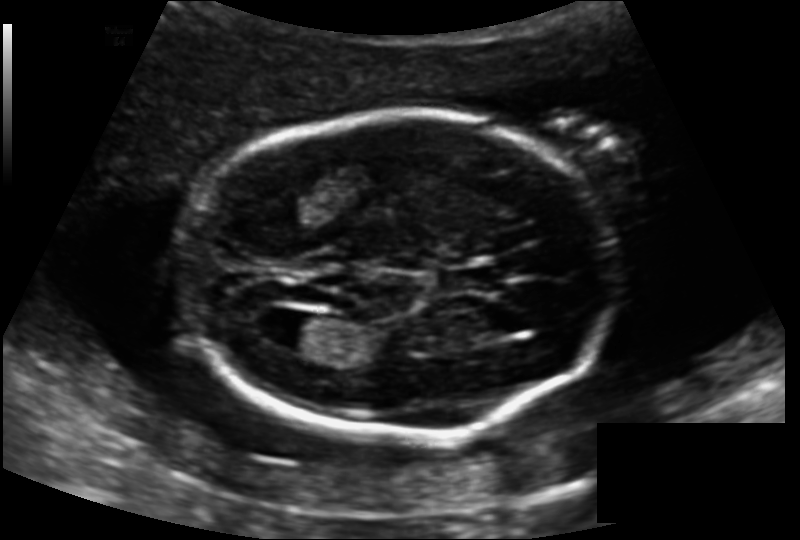
Fetal head ultrasound. Image width: 111.5 mm. Where is the cavum septum pellucidum?

CSP bounding box: [441,264,501,296]